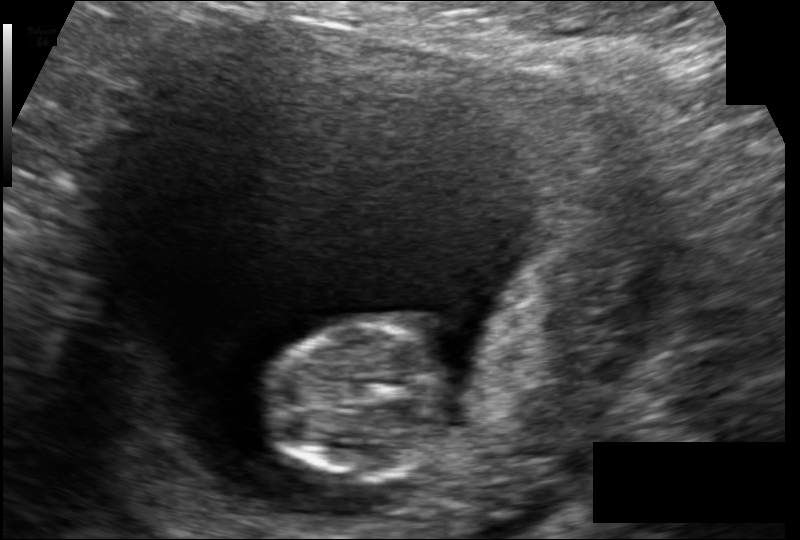
What is the fetal head circumference? Image width is 93.6 mm.

65.7 mm